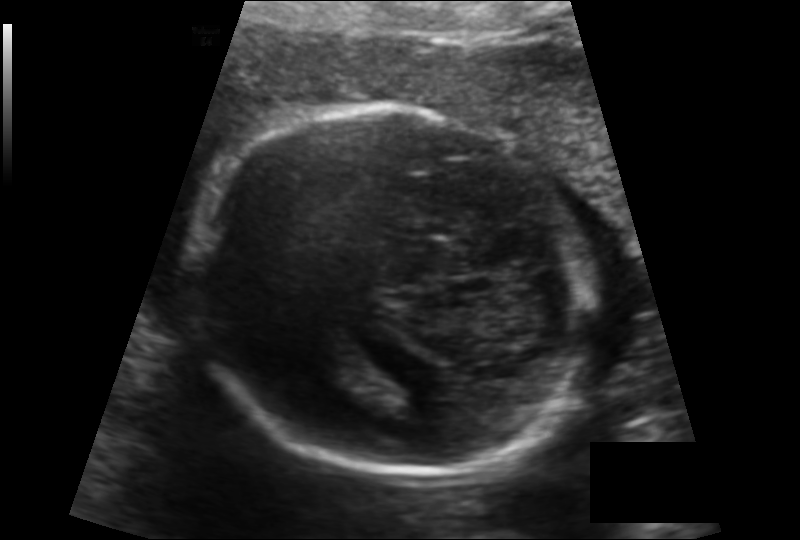
From this fetal ultrasound, estimate the head circumference (image width 113.4 mm).

Head circumference: 178.0 mm.